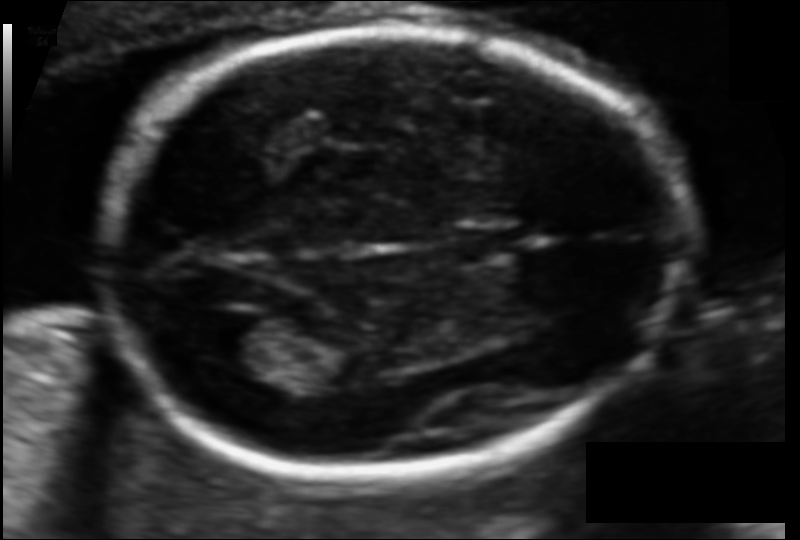
Fetal head ultrasound. Image width: 77.8 mm. Where is the lateral ventricle?

Lateral ventricle bounding box: [188,309,266,363]